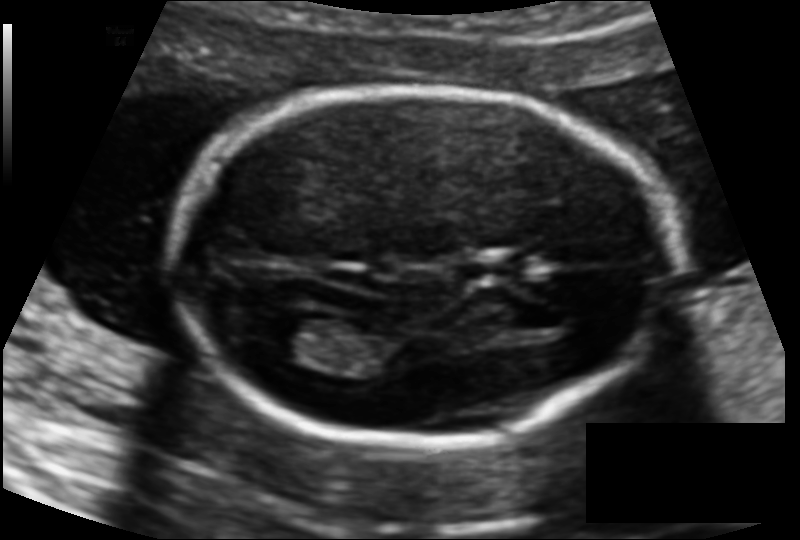
In this fetal head ultrasound, give the bounding box of the cavum septum pellucidum. Image width: 91.5 mm.

[453,255,517,285]